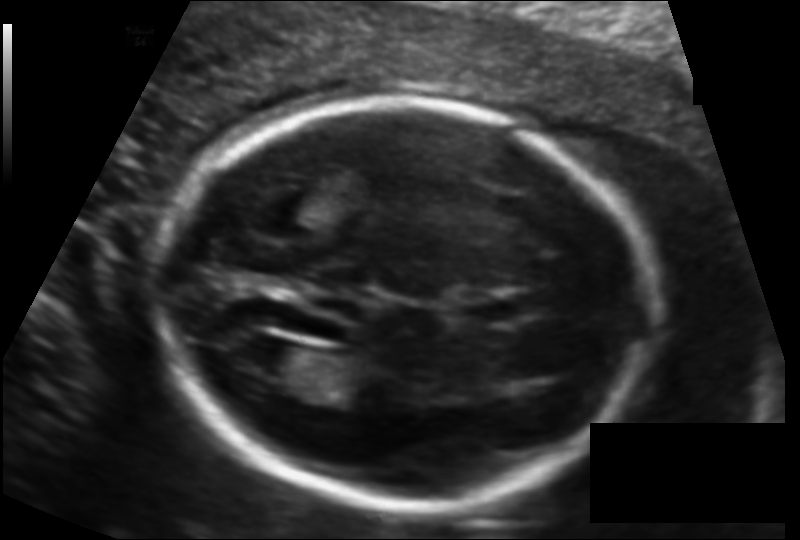
Fetal head ultrasound. Image width: 98.9 mm. Give [x1,y1,x2,y2] bounding boxes for each visible structure among: fetal head, CSP, LV.

Head: [158,98,649,507]
CSP: [463,290,523,328]
Lateral ventricle: [233,334,308,385]